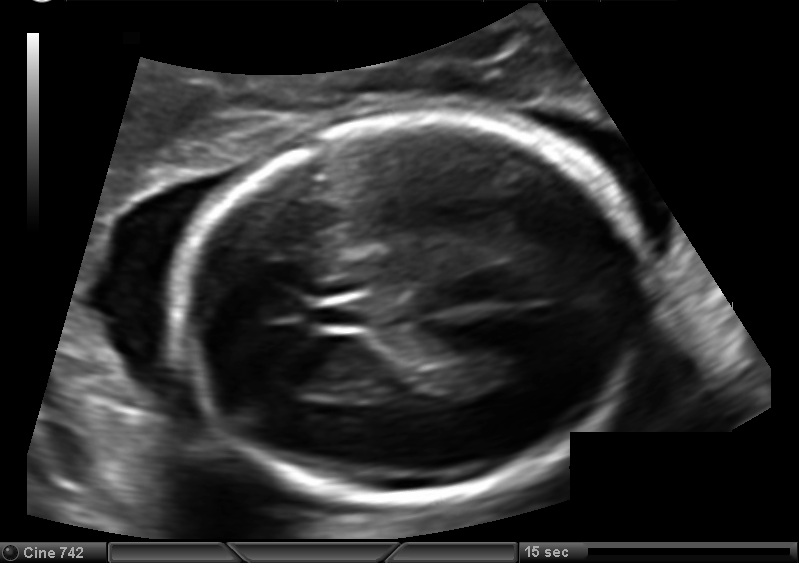
Estimate the fetal head circumference from this 2D ultrasound.

Head circumference: 178.4 mm (image width 101.4 mm).